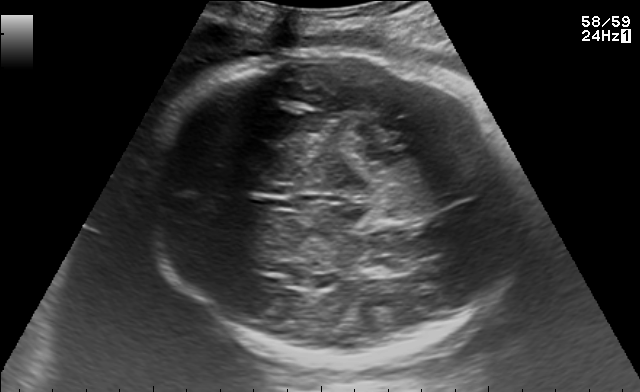
In this fetal brain, trans-thalamic plane, give the bounding box of the fetal head.

[141,45,524,361]